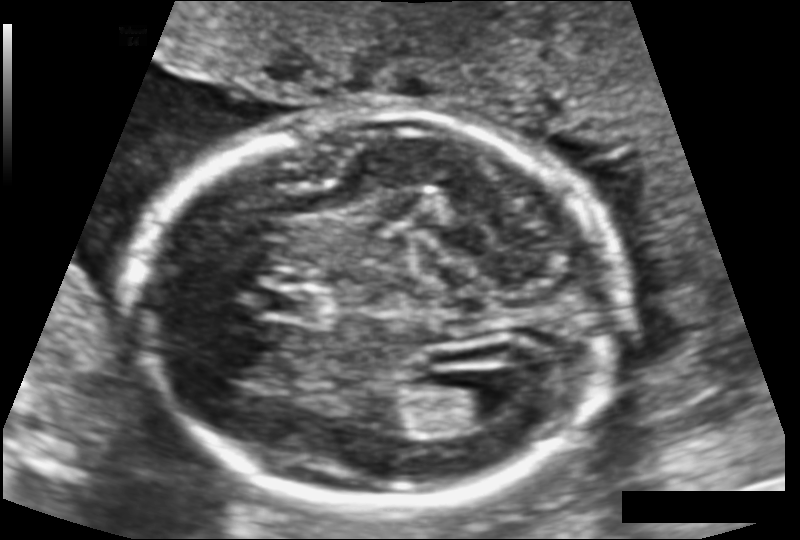
Fetal head ultrasound. Image width: 99.5 mm. Where is the lateral ventricle?

Lateral ventricle bounding box: [438,383,519,434]